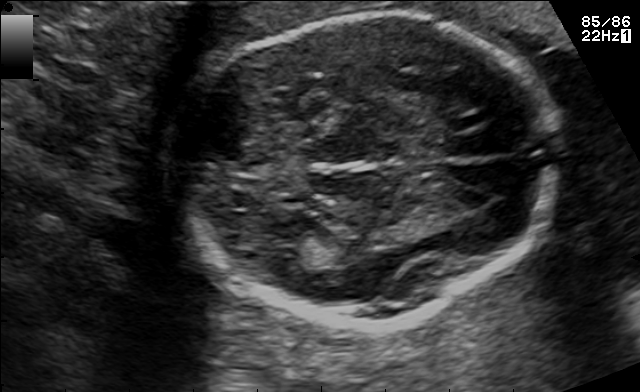
Fetal brain, trans-thalamic plane. Where is the fetal head?

Head bounding box: [176,12,562,327]